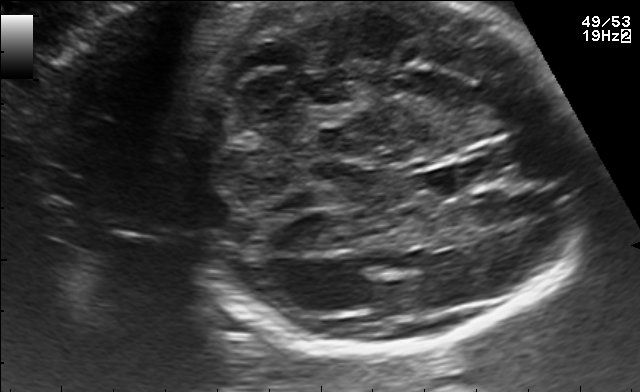
This is a 2D ultrasound frame. Does it show fetal abdomen, fetal brain, fetal femur, fetal thorax, maternal cervix, or other? If it's fetal brain and one of the three standard brain planes (trans-thalamic, trans-cerebellum, trans-ventricular), name which.

Fetal brain (trans-cerebellum plane)